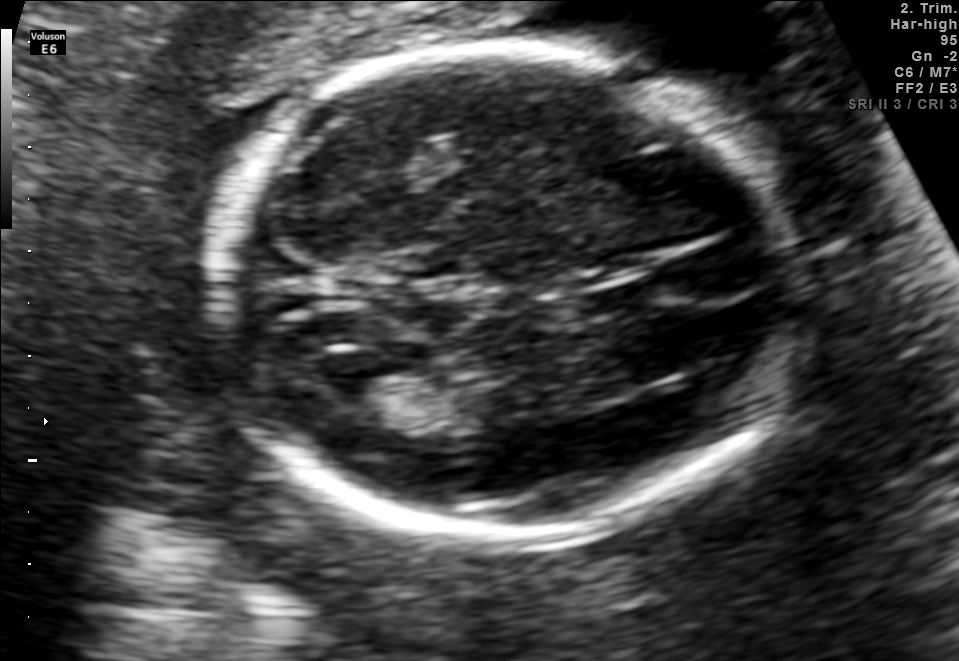
Fetal brain, trans-ventricular plane. Locate the cavum septum pellucidum.

CSP: [581,270,667,321]